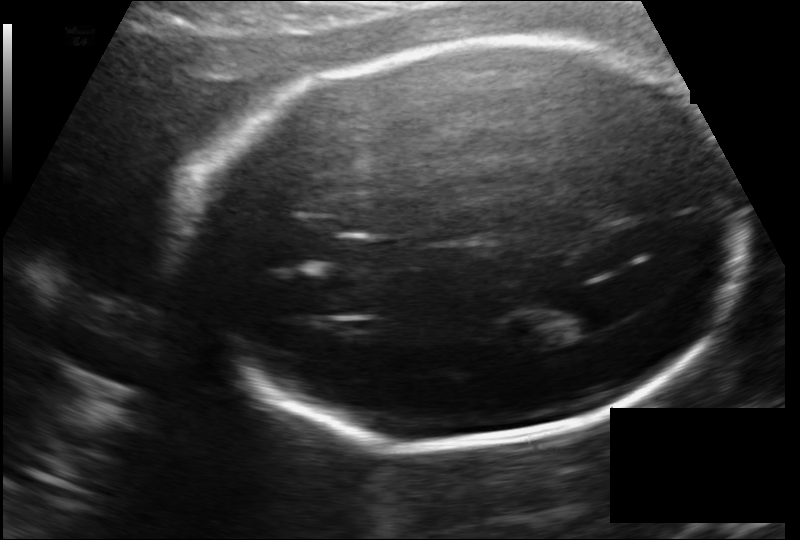
Fetal head ultrasound. Image width: 112.6 mm. Locate the fetal head and, if visible, the cavum septum pellucidum (CSP) and lateral ventricle (LV). Give bounding boxes as [x1,y1,x2,y2].

Head: [192,44,743,449]
Lateral ventricle: [525,285,622,348]